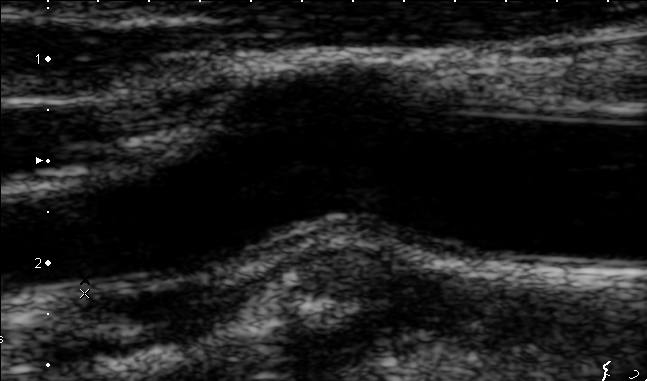
Identify the standard plane in this ultrasound image: fetal abdomen, fetal brain, fetal femur, fetal thorax, maternal cervix, or other. If it's fetal brain and one of the three standard brain planes (trans-thalamic, trans-cerebellum, trans-ventricular), name which.

Other